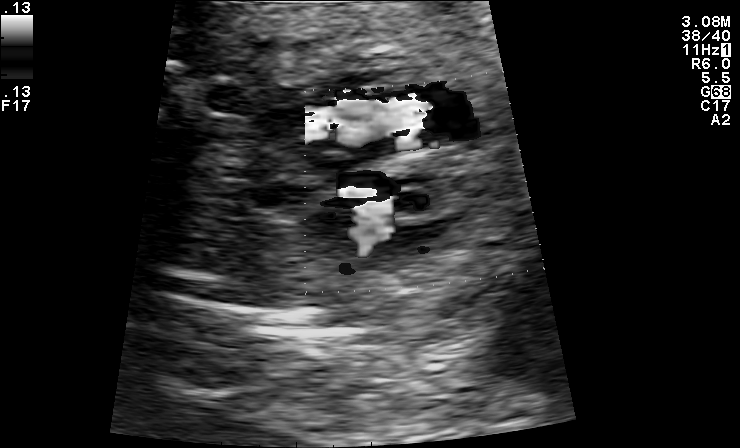
This is a 2D ultrasound frame. Does it show fetal abdomen, fetal brain, fetal femur, fetal thorax, maternal cervix, or other? If it's fetal brain and one of the three standard brain planes (trans-thalamic, trans-cerebellum, trans-ventricular), name which.

Other